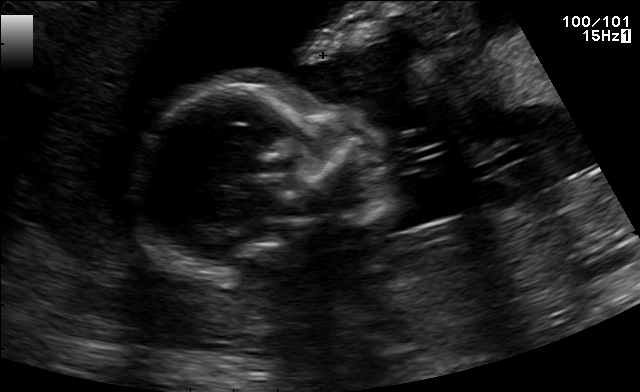
Classify this ultrasound image as one of these — fetal abdomen, fetal brain, fetal femur, fetal thorax, maternal cervix, or other. If it's fetal brain and one of the three standard brain planes (trans-thalamic, trans-cerebellum, trans-ventricular), name which.

Other